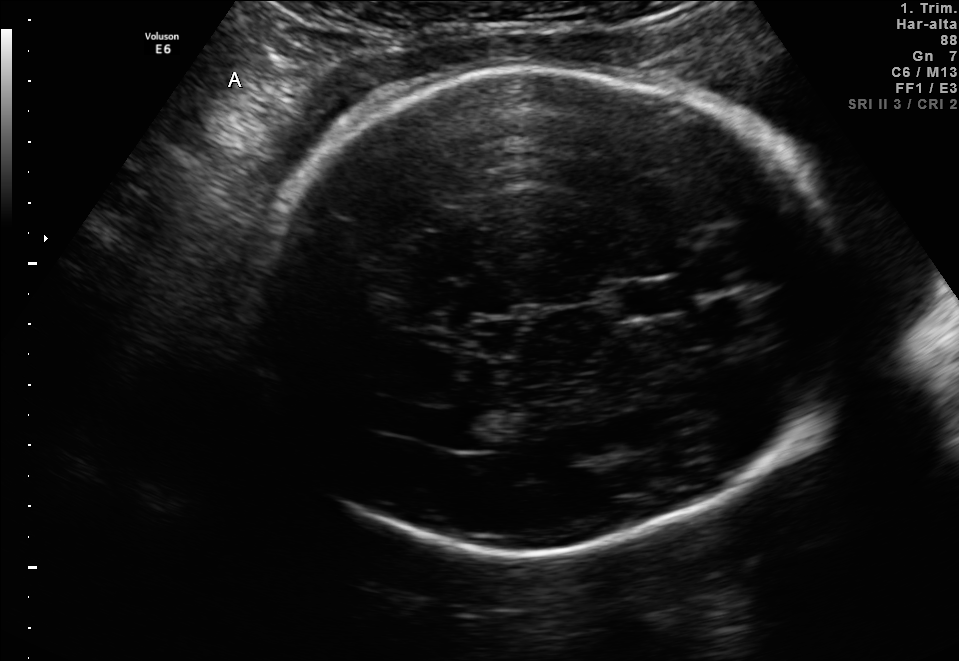
In this fetal brain, trans-thalamic plane, give bounding boxes for the head outline, cavum septum pellucidum (CSP), and lateral ventricle (LV), where visible.

Head: [258,64,843,551]
CSP: [618,278,682,320]
Lateral ventricle: [433,408,497,452]